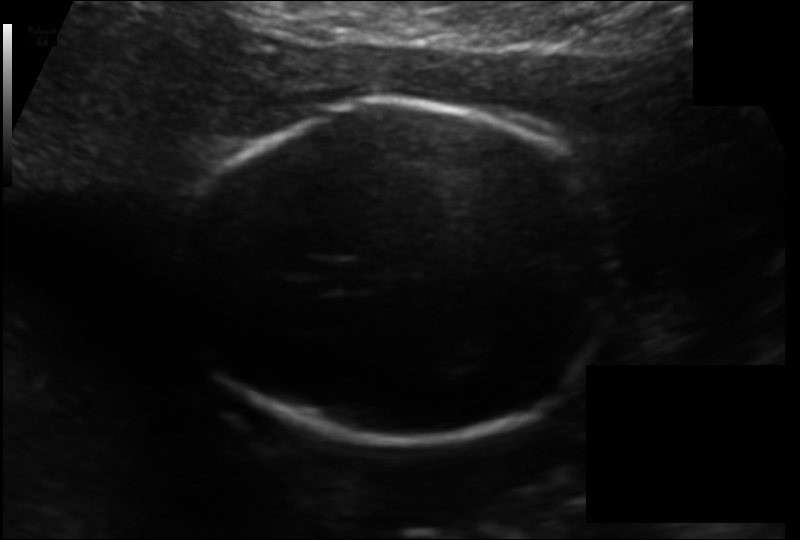
Fetal head ultrasound. Image width: 106.3 mm. Give [x1,y1,x2,y2] bounding boxes for each visible structure among: fetal head, CSP, LV.

Head: [184,100,624,442]